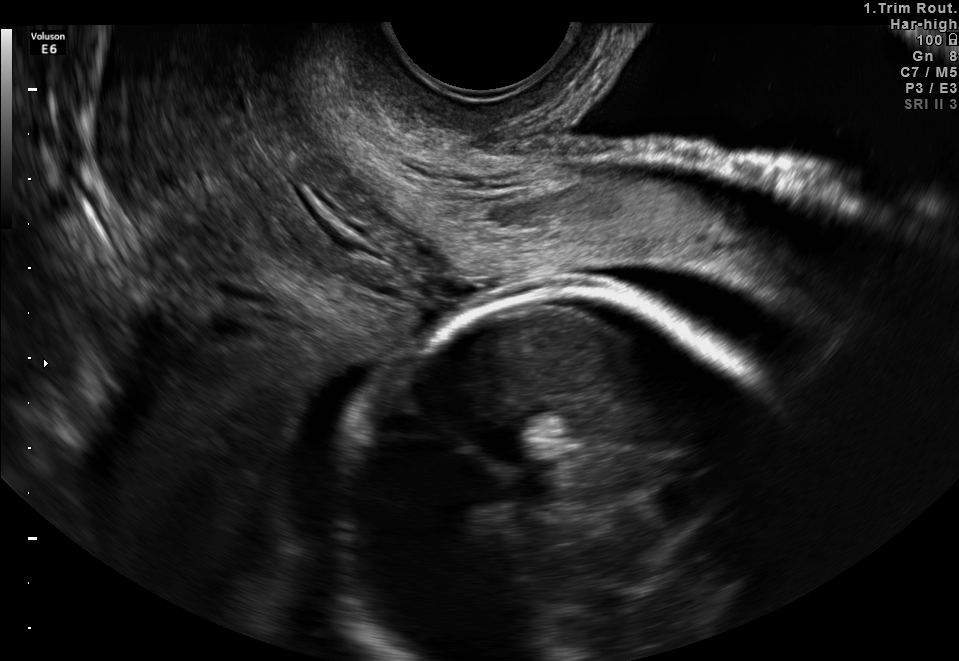
Which standard ultrasound plane is shown: fetal abdomen, fetal brain, fetal femur, fetal thorax, maternal cervix, or other? If it's fetal brain and one of the three standard brain planes (trans-thalamic, trans-cerebellum, trans-ventricular), name which.

Maternal cervix